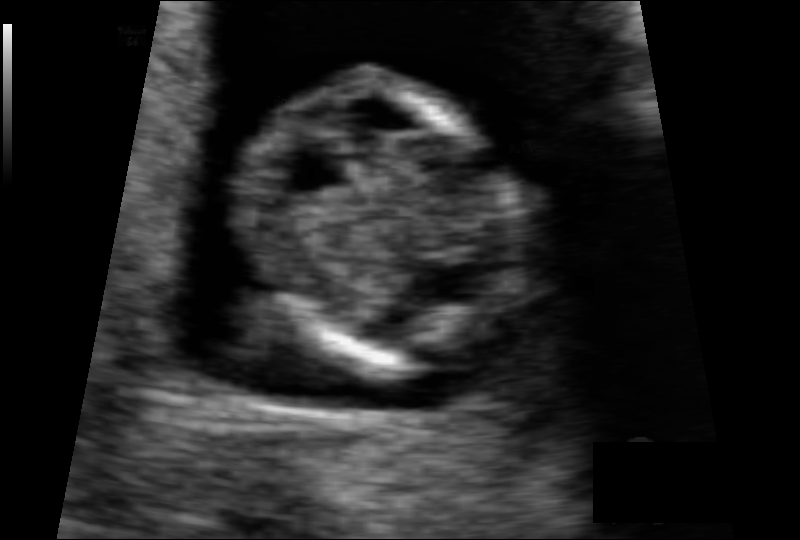
Estimate the fetal head circumference from this 2D ultrasound. Image width: 59.9 mm.

Head circumference: 70.1 mm.